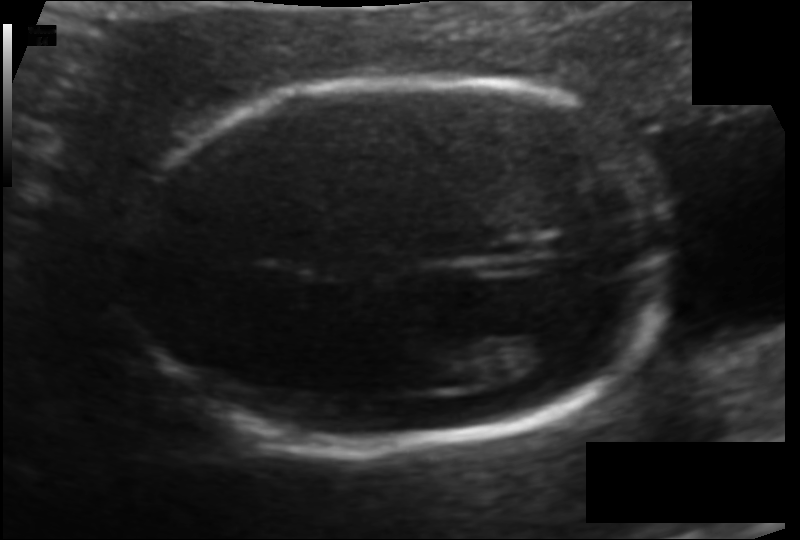
What is the fetal head circumference? Image width is 83.8 mm.

156.6 mm